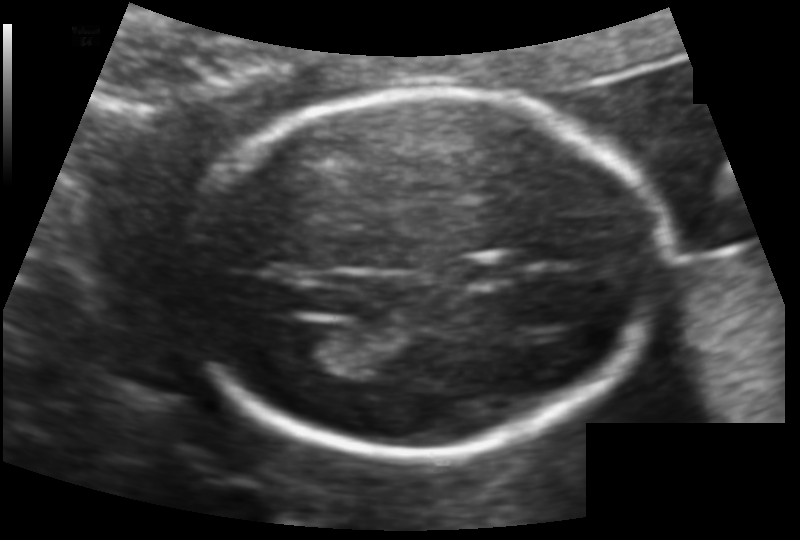
Fetal head ultrasound. Image width: 90.1 mm. Where is the fetal head?

Head bounding box: [184,92,618,457]